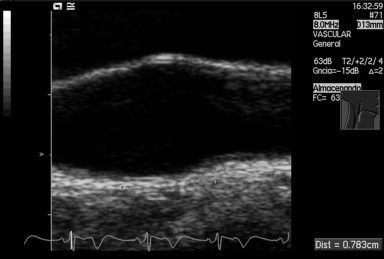
Which standard ultrasound plane is shown: fetal abdomen, fetal brain, fetal femur, fetal thorax, maternal cervix, or other? If it's fetal brain and one of the three standard brain planes (trans-thalamic, trans-cerebellum, trans-ventricular), name which.

Other